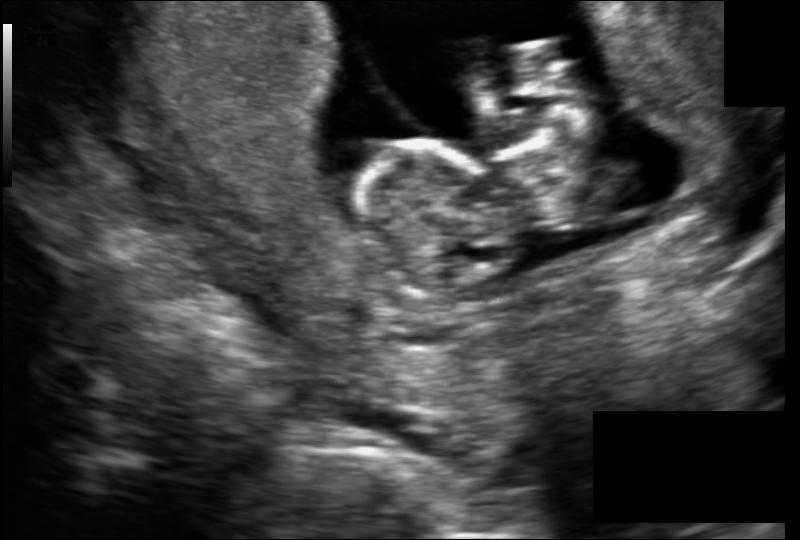
Measure the fetal head circumference shown in this ultrasound image. Image width: 97.2 mm.

Head circumference: 62.3 mm.